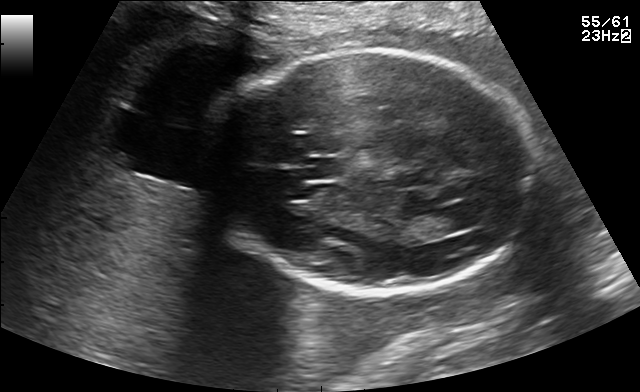
Fetal brain, trans-thalamic plane. Locate the lateral ventricle.

Lateral ventricle: [399,204,466,247]